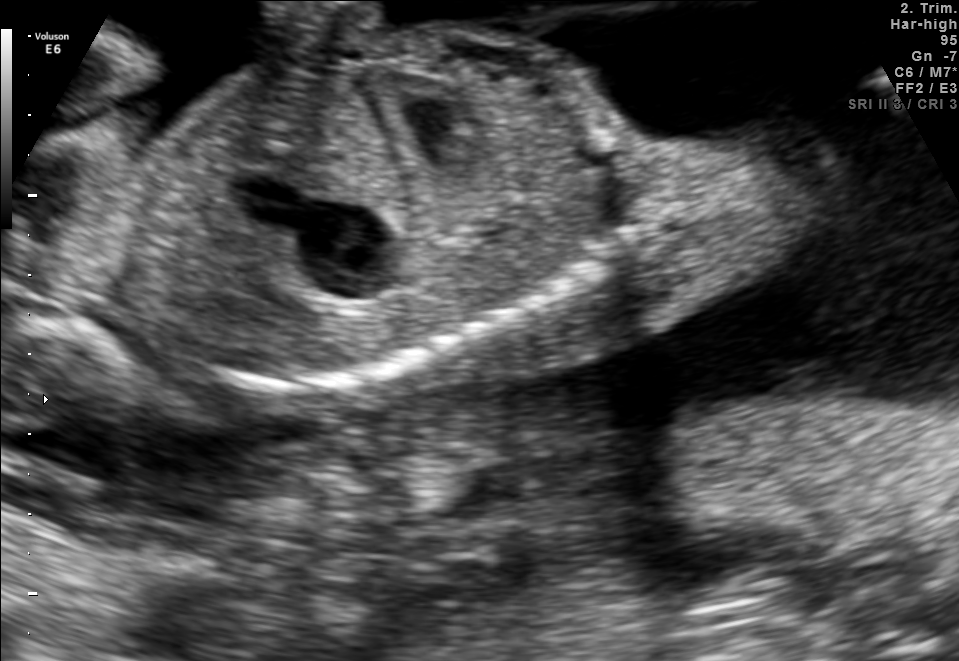
Identify the standard plane in this ultrasound image: fetal abdomen, fetal brain, fetal femur, fetal thorax, maternal cervix, or other. If it's fetal brain and one of the three standard brain planes (trans-thalamic, trans-cerebellum, trans-ventricular), name which.

Other